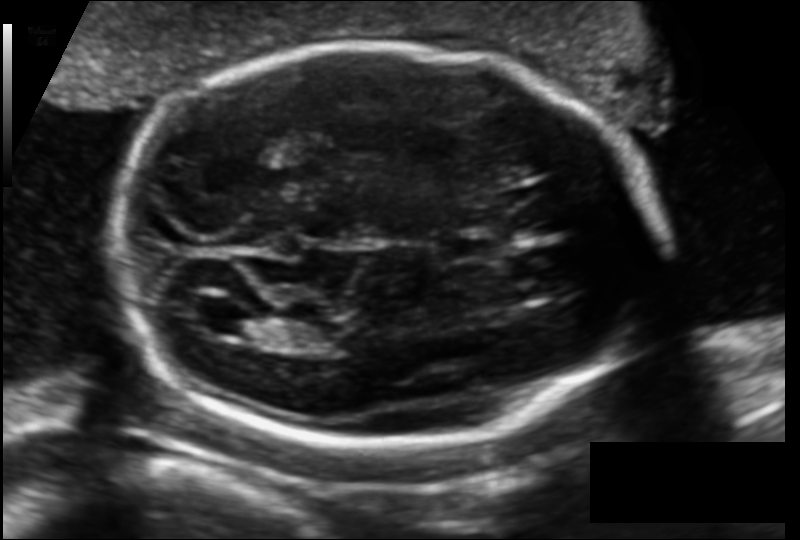
Fetal head ultrasound. Image width: 103.4 mm. Give [x1,y1,x2,y2] bounding boxes for each visible structure among: fetal head, CSP, LV.

Head: [113,45,658,441]
CSP: [437,228,507,266]
Lateral ventricle: [188,295,251,336]